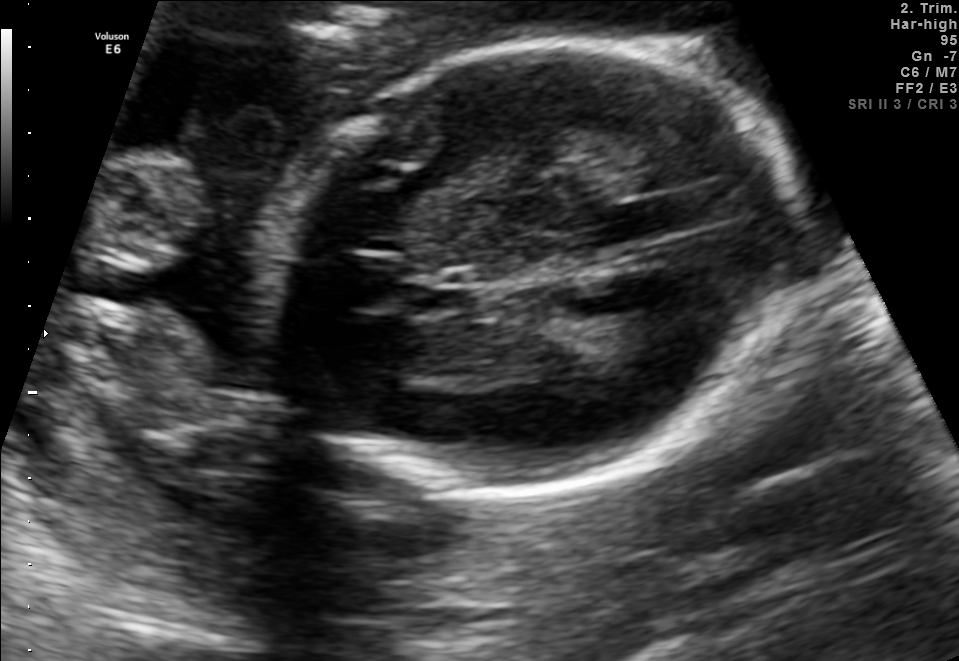
In this fetal brain, trans-thalamic plane, give bounding boxes for the head outline, cavum septum pellucidum (CSP), and lateral ventricle (LV), where visible.

Head: [266,41,801,498]
CSP: [403,273,472,317]